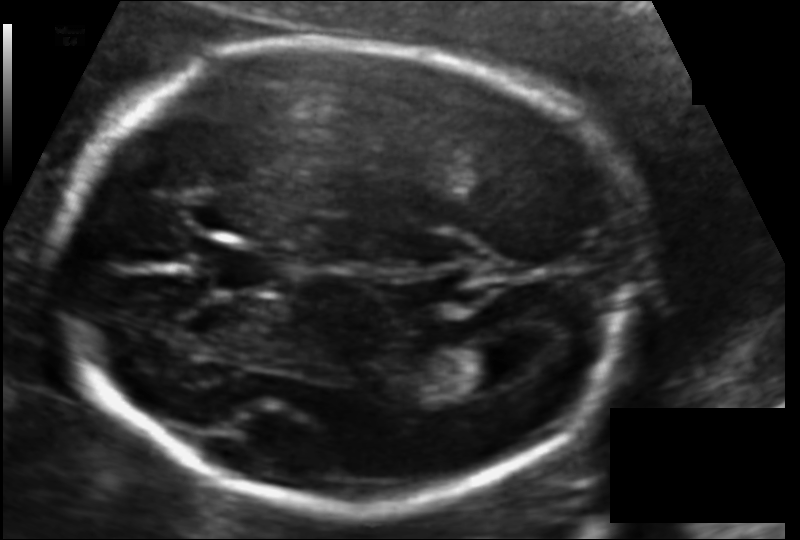
Fetal head ultrasound. Image width: 92.7 mm. Locate the fetal head and, if visible, the cavum septum pellucidum (CSP) and lateral ventricle (LV). Give bounding boxes as [x1,y1,x2,y2].

Head: [57,42,631,508]
CSP: [205,241,287,296]
Lateral ventricle: [447,335,534,397]